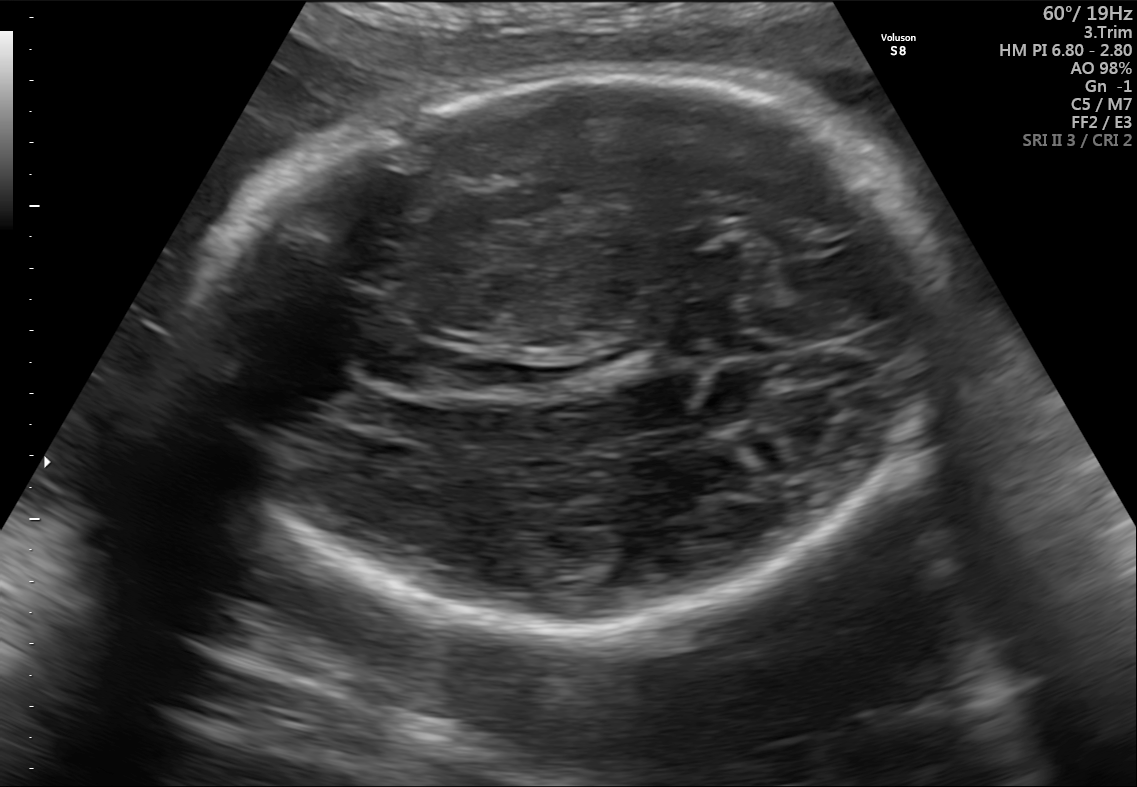
Fetal brain, trans-thalamic plane. Locate the fetal head.

Head: [219,79,953,639]